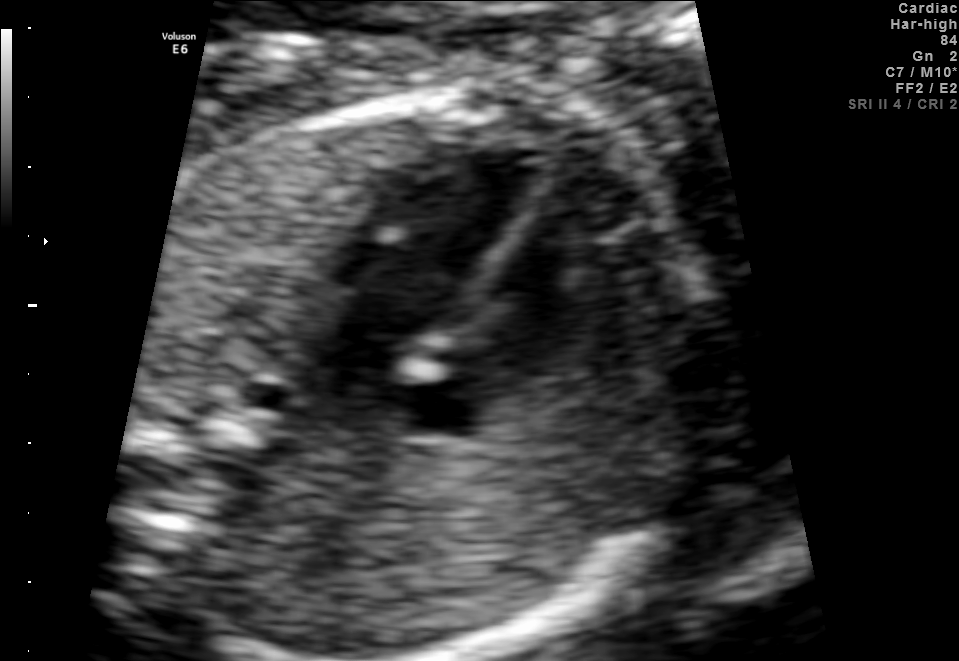
Which standard ultrasound plane is shown: fetal abdomen, fetal brain, fetal femur, fetal thorax, maternal cervix, or other? If it's fetal brain and one of the three standard brain planes (trans-thalamic, trans-cerebellum, trans-ventricular), name which.

Fetal thorax